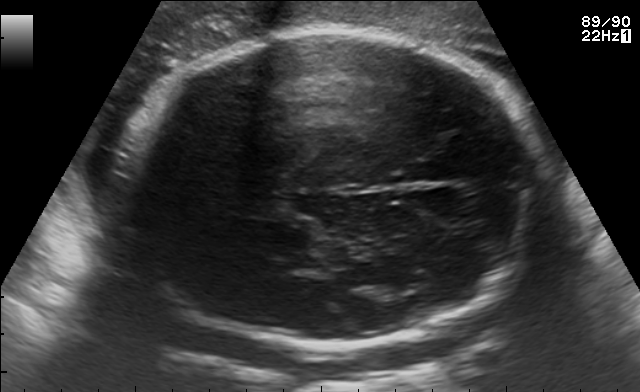
Fetal brain, trans-thalamic plane. Give [x1,y1,x2,y2] bounding boxes for each visible structure among: fetal head, CSP, LV.

Head: [113,32,533,343]